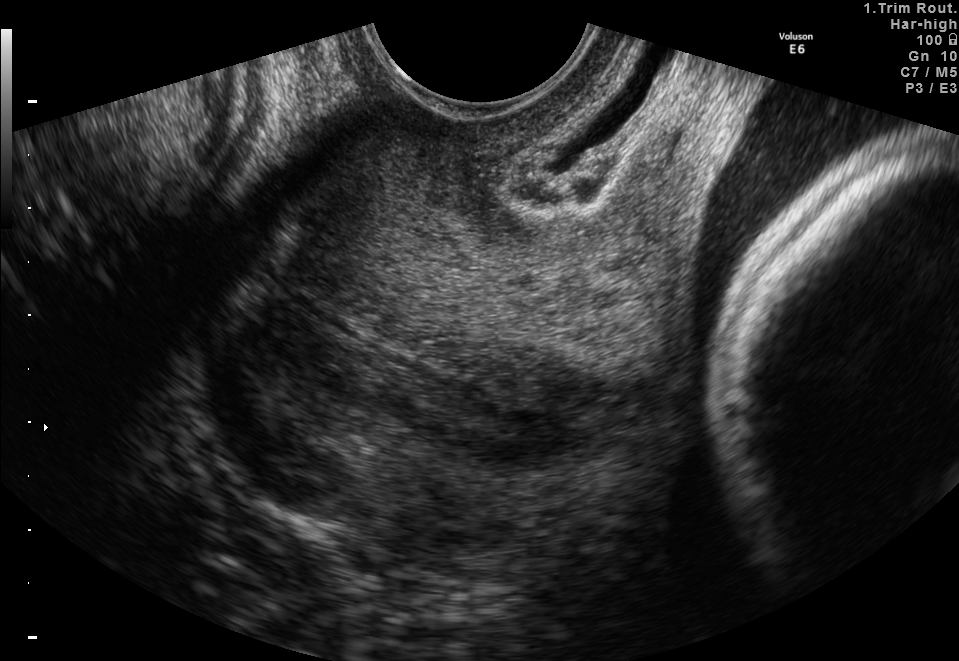
This is a 2D ultrasound frame. Does it show fetal abdomen, fetal brain, fetal femur, fetal thorax, maternal cervix, or other? If it's fetal brain and one of the three standard brain planes (trans-thalamic, trans-cerebellum, trans-ventricular), name which.

Maternal cervix